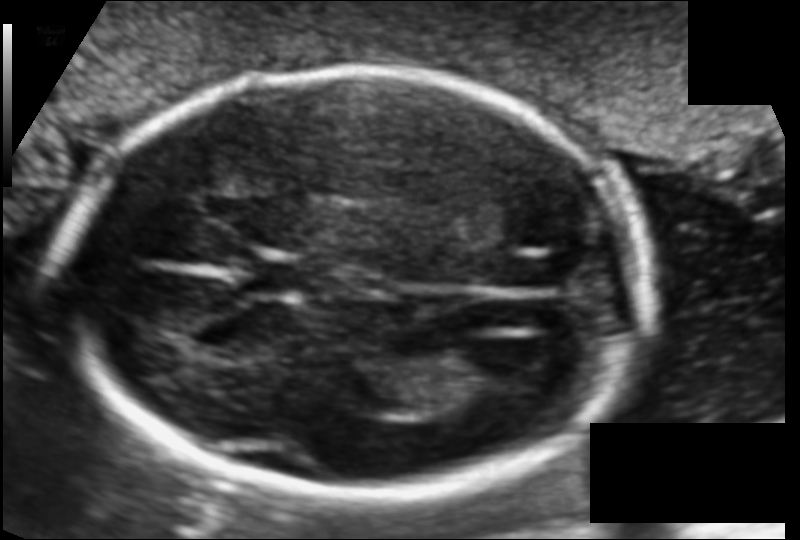
Fetal head ultrasound. Image width: 87.9 mm. Where is the lateral ventricle?

Lateral ventricle bounding box: [458,340,548,389]